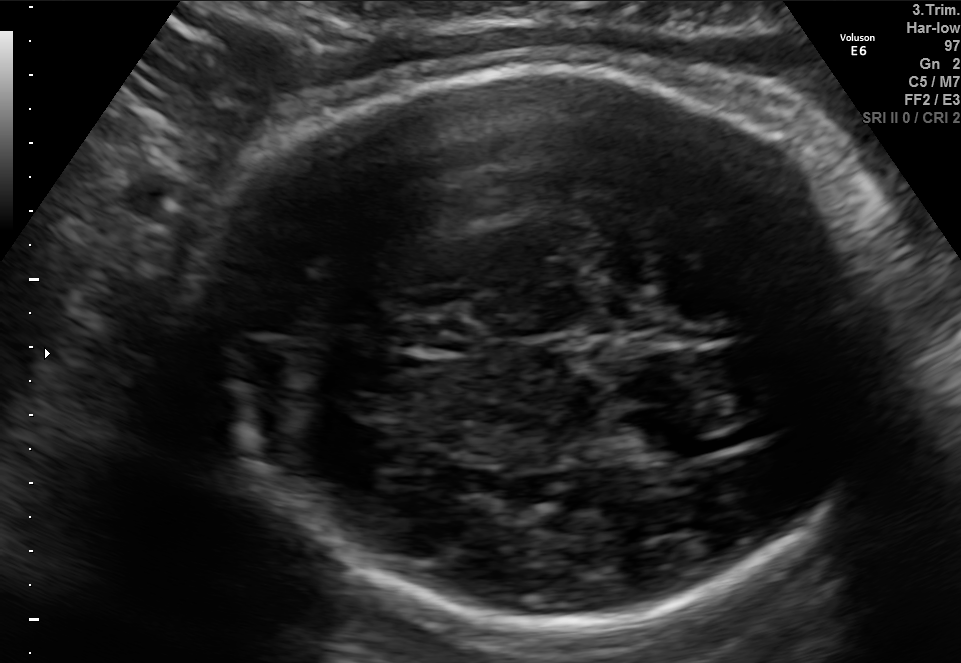
Fetal brain, trans-thalamic plane. Locate the cavum septum pellucidum.

CSP: [402,321,476,352]